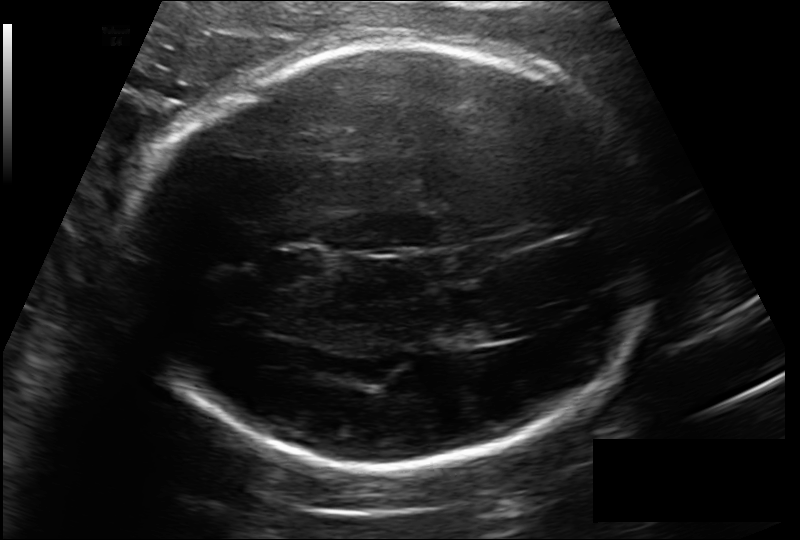
Fetal head ultrasound. Image width: 148.1 mm. Locate the fetal head.

Head: [137,46,658,466]